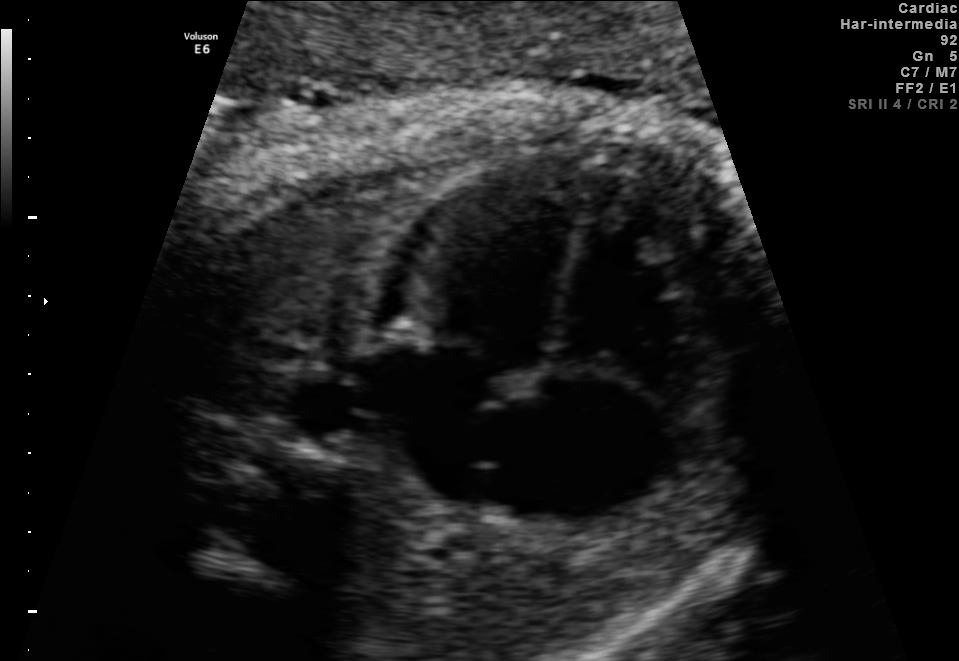
Identify the standard plane in this ultrasound image: fetal abdomen, fetal brain, fetal femur, fetal thorax, maternal cervix, or other. If it's fetal brain and one of the three standard brain planes (trans-thalamic, trans-cerebellum, trans-ventricular), name which.

Fetal thorax